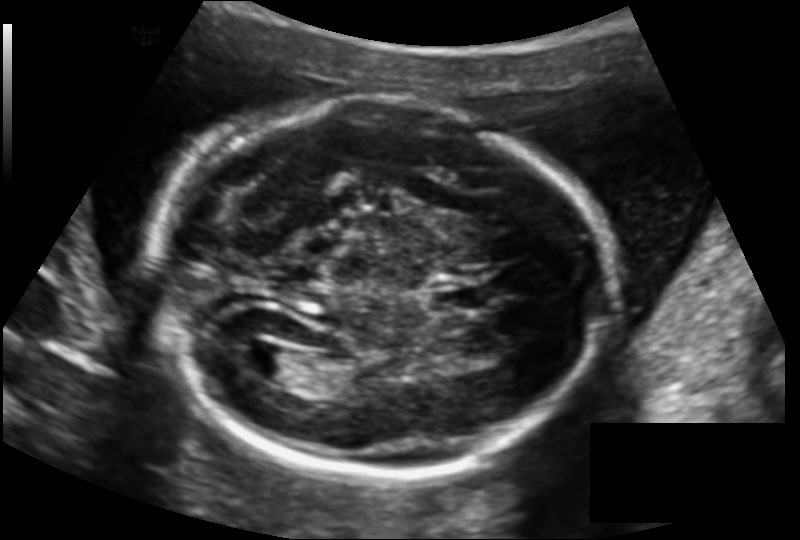
In this fetal head ultrasound, give bounding boxes for the head outline, cavum septum pellucidum (CSP), and lateral ventricle (LV), where visible. Image width: 116.1 mm.

Head: [155,103,608,475]
CSP: [433,284,485,312]
Lateral ventricle: [234,337,295,384]